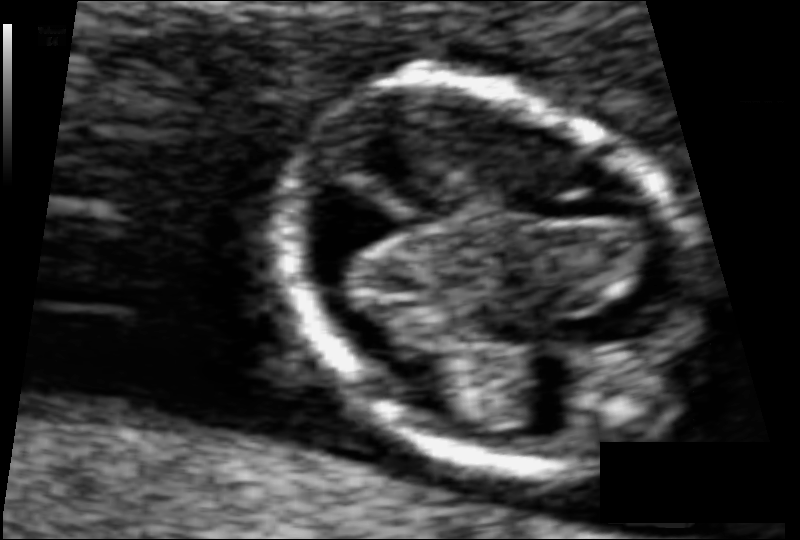
Estimate the fetal head circumference from this 2D ultrasound.

Head circumference: 76.1 mm (image width 46.0 mm).